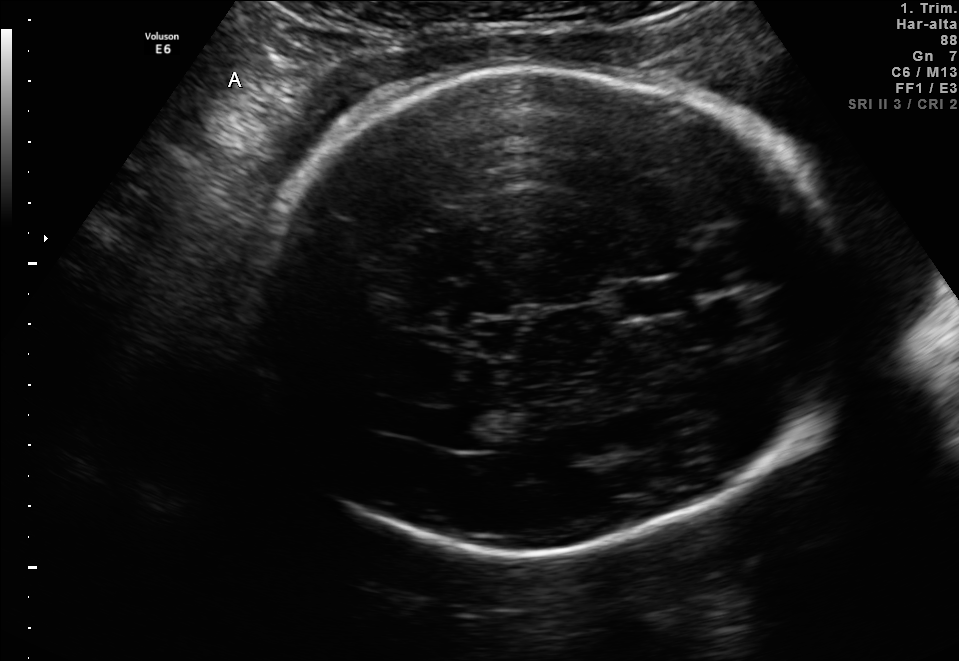
Fetal brain, trans-thalamic plane. Where is the fetal head?

Head bounding box: [258,64,843,551]